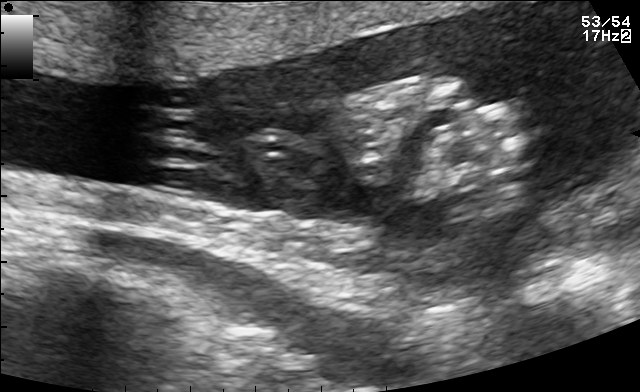
Identify the standard plane in this ultrasound image: fetal abdomen, fetal brain, fetal femur, fetal thorax, maternal cervix, or other. If it's fetal brain and one of the three standard brain planes (trans-thalamic, trans-cerebellum, trans-ventricular), name which.

Other